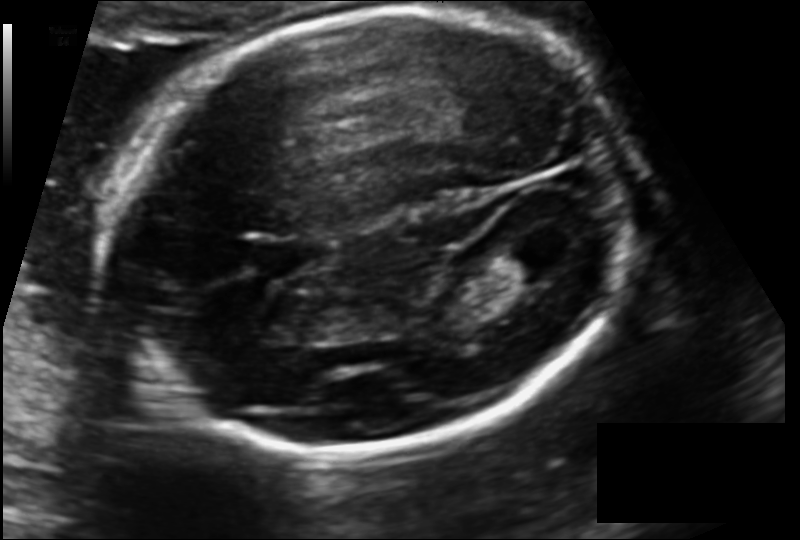
Fetal head ultrasound. Image width: 105.5 mm. Give [x1,y1,x2,y2] bounding boxes for each visible structure among: fetal head, CSP, LV.

Head: [111,9,637,453]
CSP: [254,231,333,280]
Lateral ventricle: [497,221,579,292]